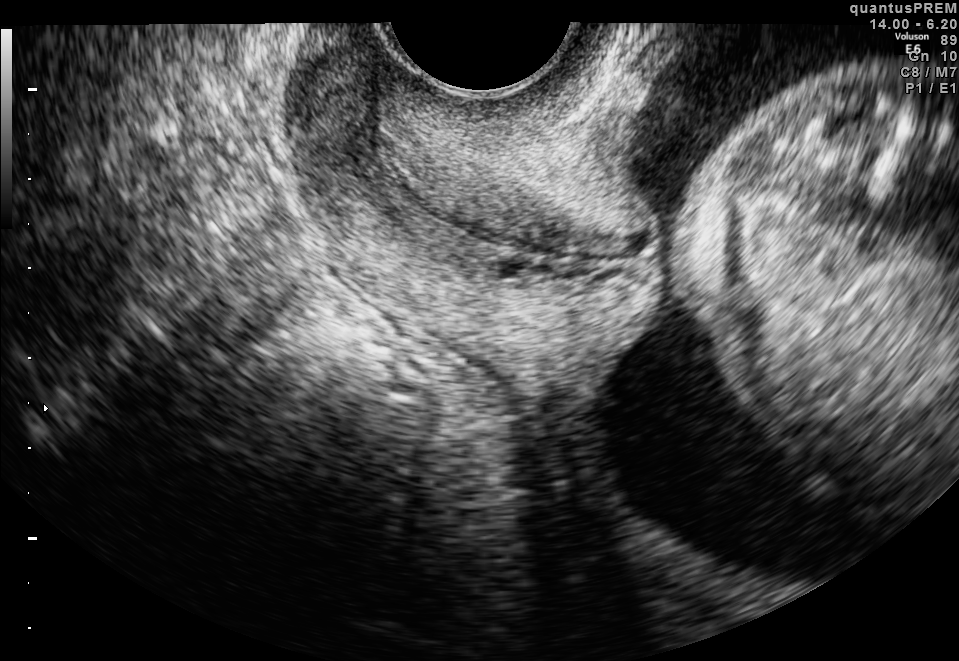
This is a 2D ultrasound frame. Does it show fetal abdomen, fetal brain, fetal femur, fetal thorax, maternal cervix, or other? If it's fetal brain and one of the three standard brain planes (trans-thalamic, trans-cerebellum, trans-ventricular), name which.

Maternal cervix